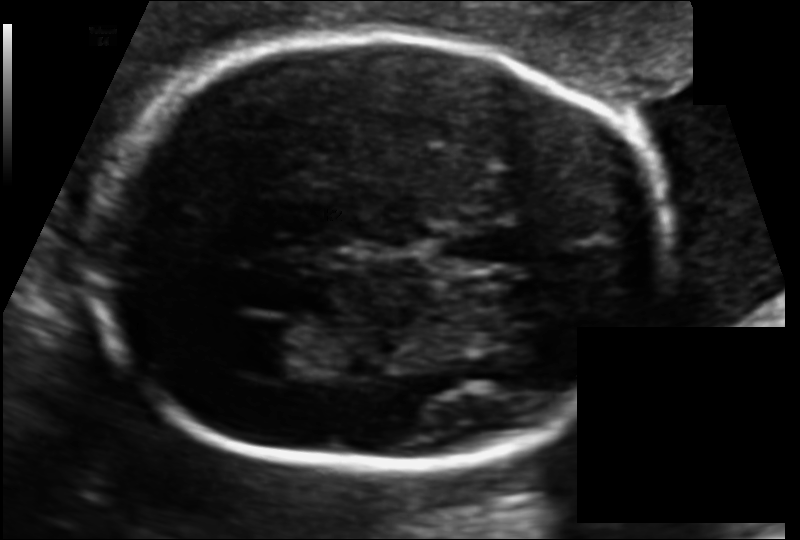
In this fetal head ultrasound, give the bounding box of the lateral ventricle. Image width: 89.0 mm.

[224,317,316,381]